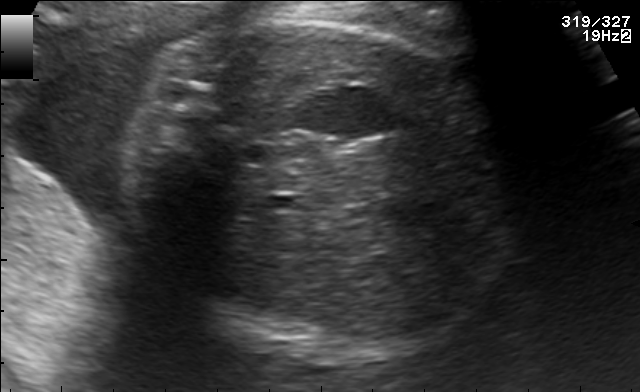
Identify the standard plane in this ultrasound image: fetal abdomen, fetal brain, fetal femur, fetal thorax, maternal cervix, or other. If it's fetal brain and one of the three standard brain planes (trans-thalamic, trans-cerebellum, trans-ventricular), name which.

Fetal abdomen